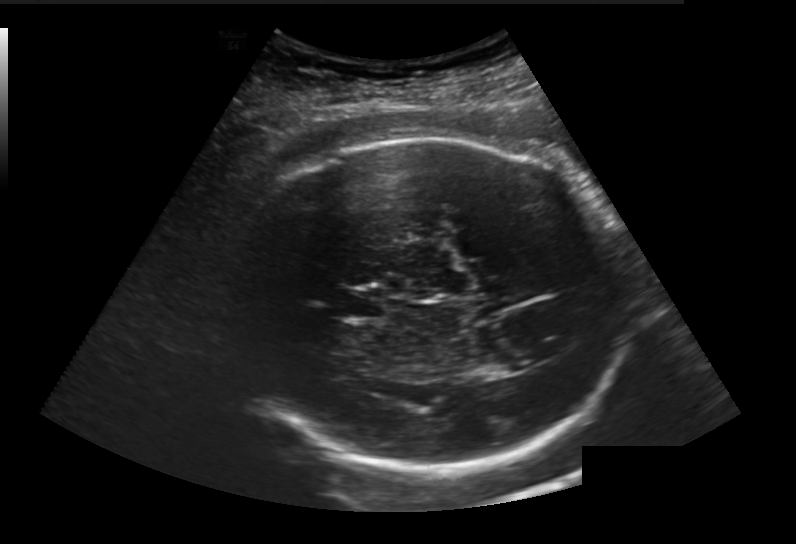
Fetal head ultrasound. Image width: 187.6 mm. Give [x1,y1,x2,y2] bounding boxes for each visible structure among: fetal head, CSP, LV.

Head: [231,137,630,472]
CSP: [338,288,384,318]